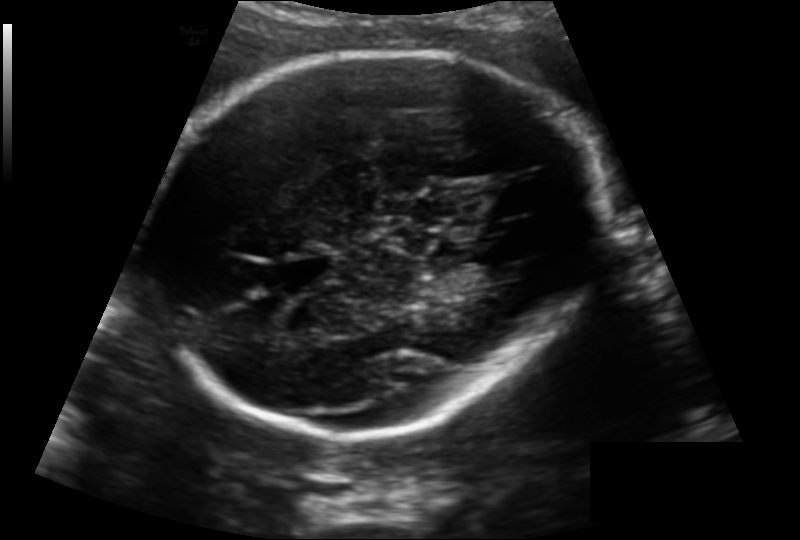
Fetal head ultrasound. Image width: 130.3 mm. Give [x1,y1,x2,y2] bounding boxes for each visible structure among: fetal head, CSP, LV.

Head: [147,47,596,435]
CSP: [272,247,340,296]